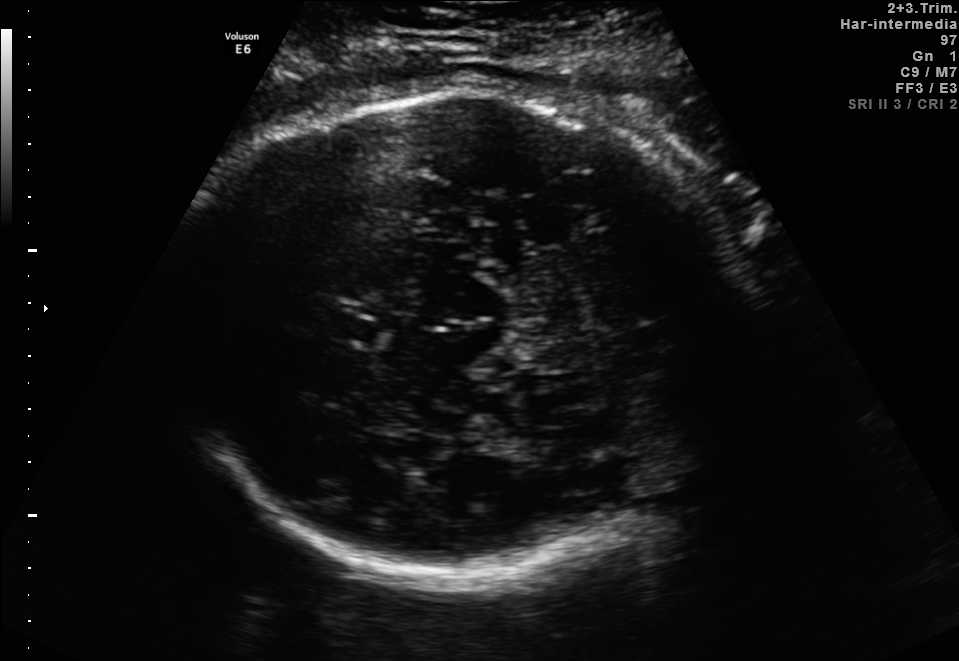
Fetal brain, trans-thalamic plane. Where is the cavum septum pellucidum?

CSP bounding box: [329,313,378,344]